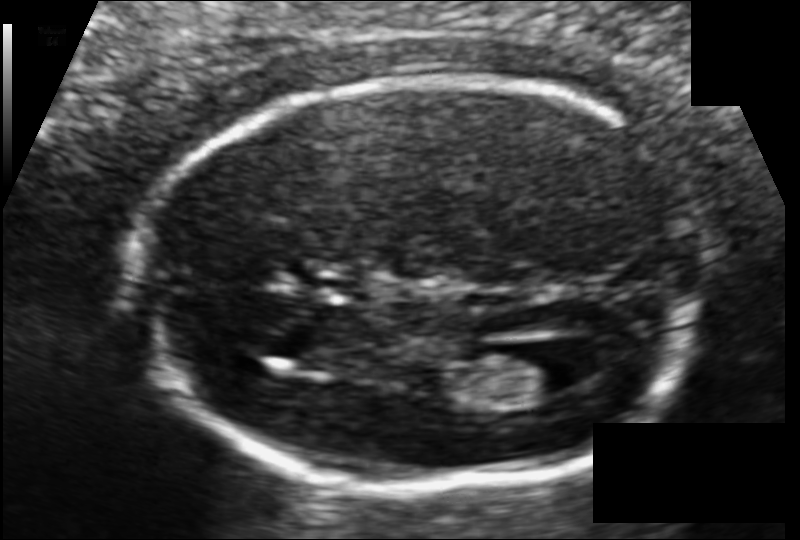
Measure the fetal head circumference shown in this ultrasound image. Image width: 83.6 mm.

Head circumference: 163.9 mm.